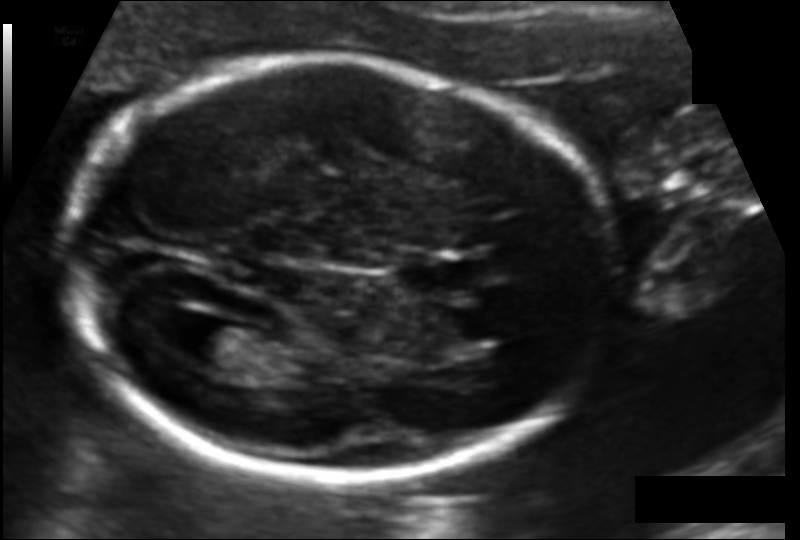
In this fetal head ultrasound, give the bounding box of the fetal head. Image width: 91.0 mm.

[64,57,616,481]